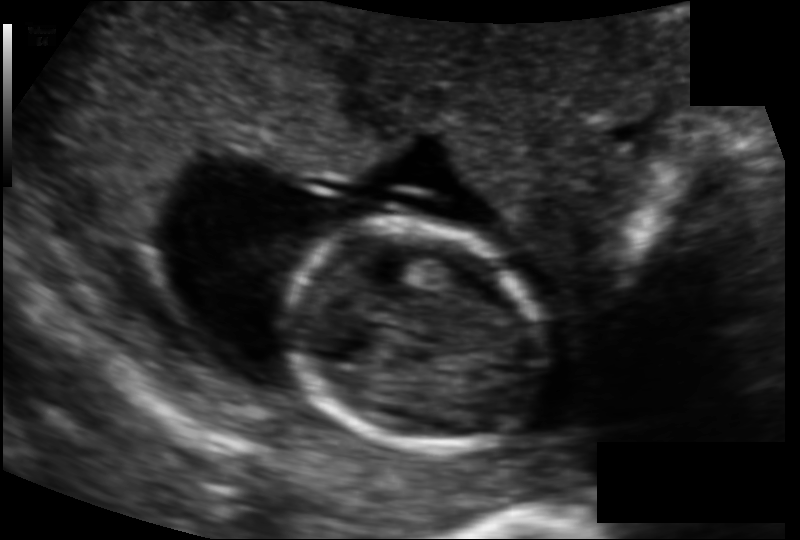
In this fetal head ultrasound, give bounding boxes for the head outline, cavum septum pellucidum (CSP), and lateral ventricle (LV), where visible. Image width: 91.0 mm.

Head: [288,221,547,449]